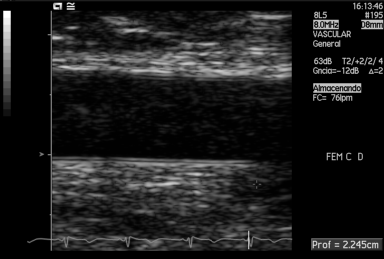
This is a 2D ultrasound frame. Does it show fetal abdomen, fetal brain, fetal femur, fetal thorax, maternal cervix, or other? If it's fetal brain and one of the three standard brain planes (trans-thalamic, trans-cerebellum, trans-ventricular), name which.

Other